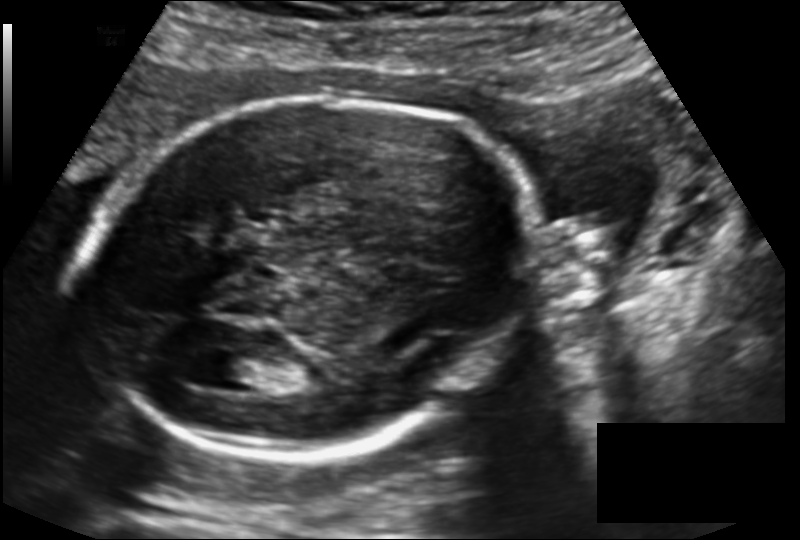
Fetal head ultrasound. Image width: 114.3 mm. Give [x1,y1,x2,y2] bounding boxes for each visible structure among: fetal head, CSP, LV.

Head: [86,95,542,452]
Lateral ventricle: [205,350,269,389]